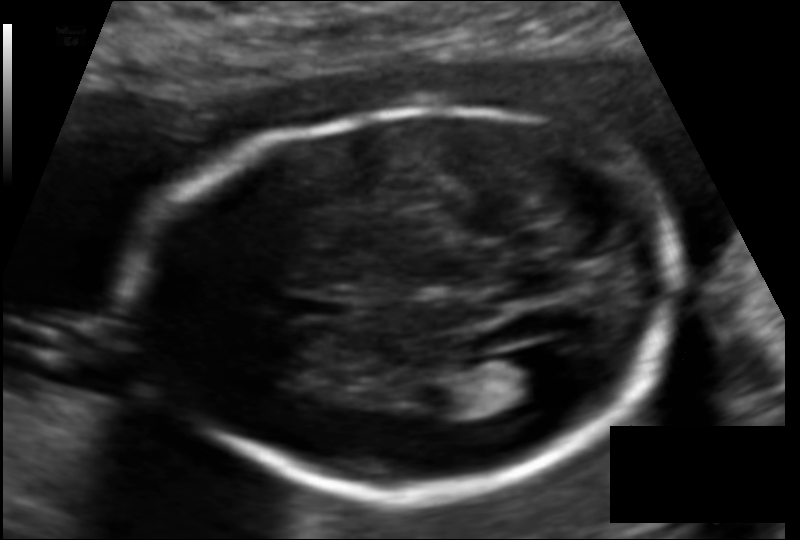
Estimate the fetal head circumference from this 2D ultrasound.

Head circumference: 176.0 mm (image width 91.1 mm).